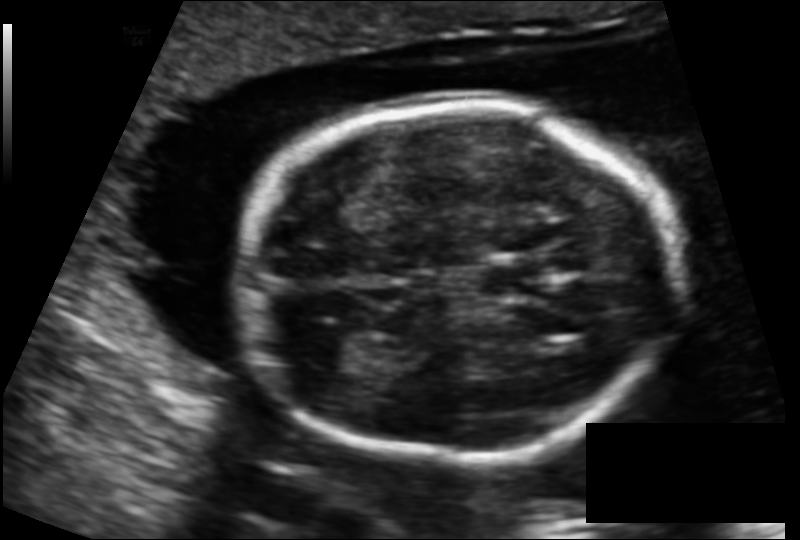
In this fetal head ultrasound, give the bounding box of the cavum septum pellucidum. Image width: 104.4 mm.

[479,261,549,302]